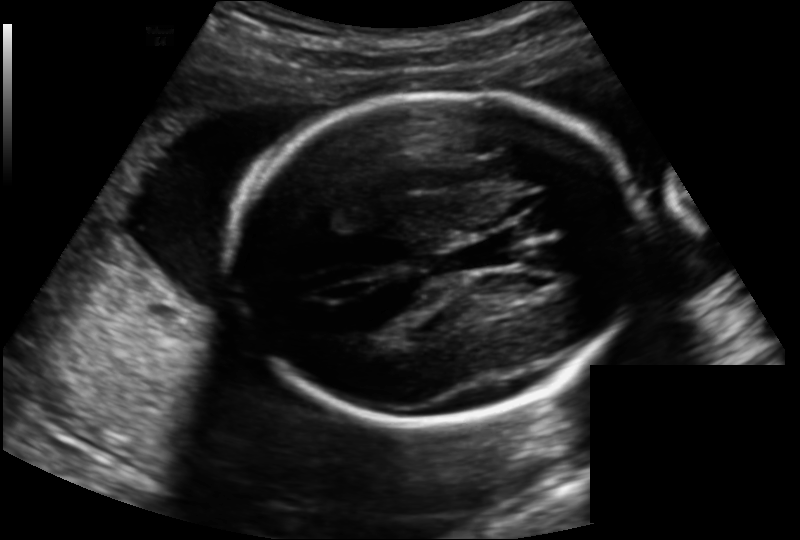
In this fetal head ultrasound, give the bounding box of the fetal head. Image width: 130.7 mm.

[233,94,646,422]